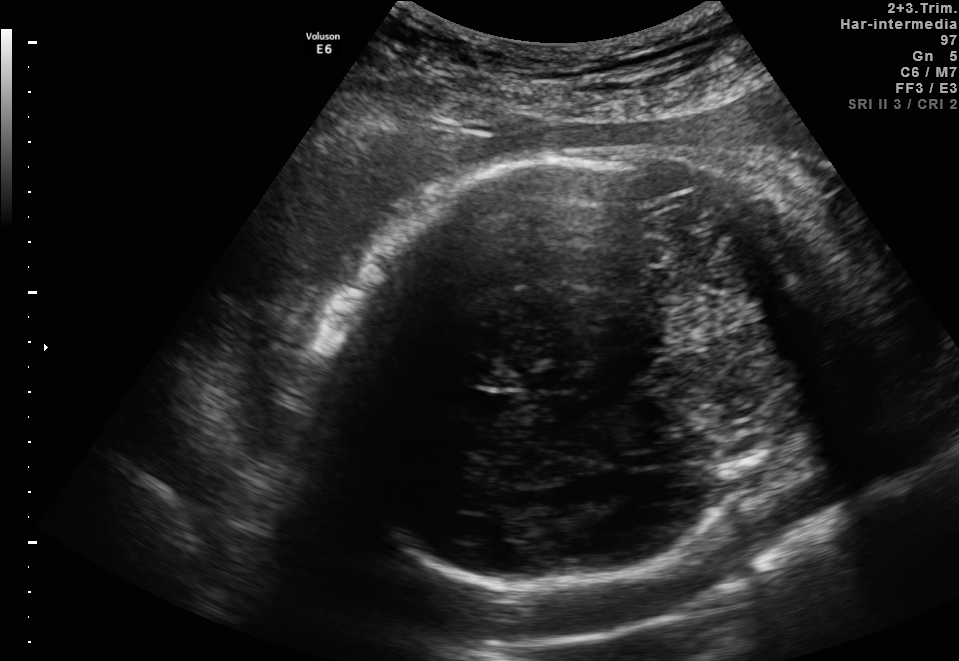
Fetal brain, trans-thalamic plane. Where is the fetal head?

Head bounding box: [323,148,806,587]